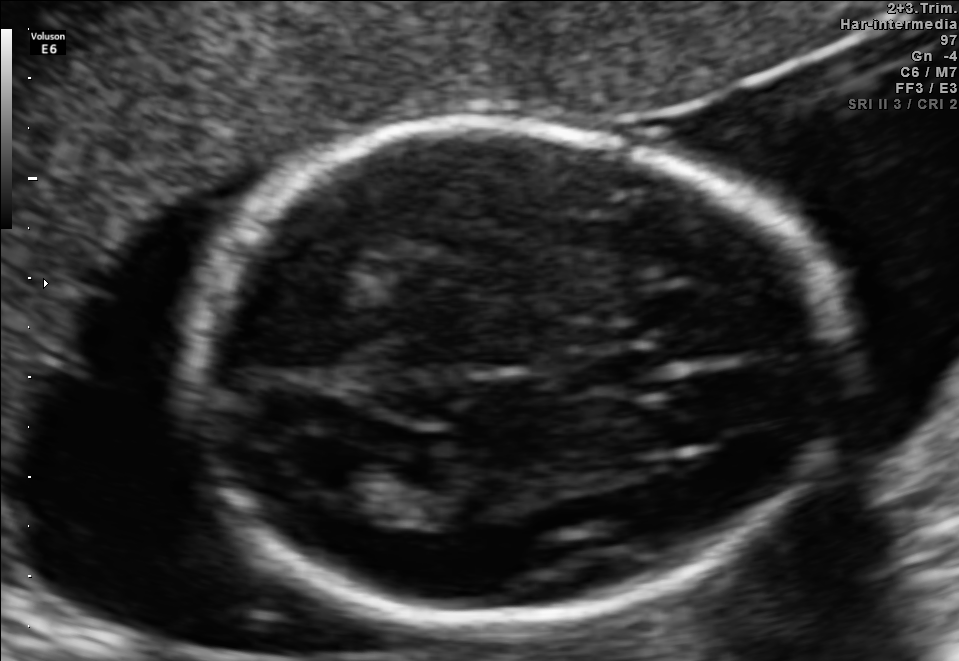
In this fetal brain, trans-ventricular plane, give the bounding box of the cavum septum pellucidum.

[557,354,641,390]